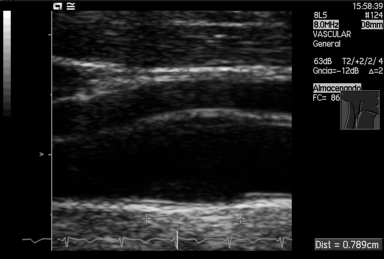
Classify this ultrasound image as one of these — fetal abdomen, fetal brain, fetal femur, fetal thorax, maternal cervix, or other. If it's fetal brain and one of the three standard brain planes (trans-thalamic, trans-cerebellum, trans-ventricular), name which.

Other